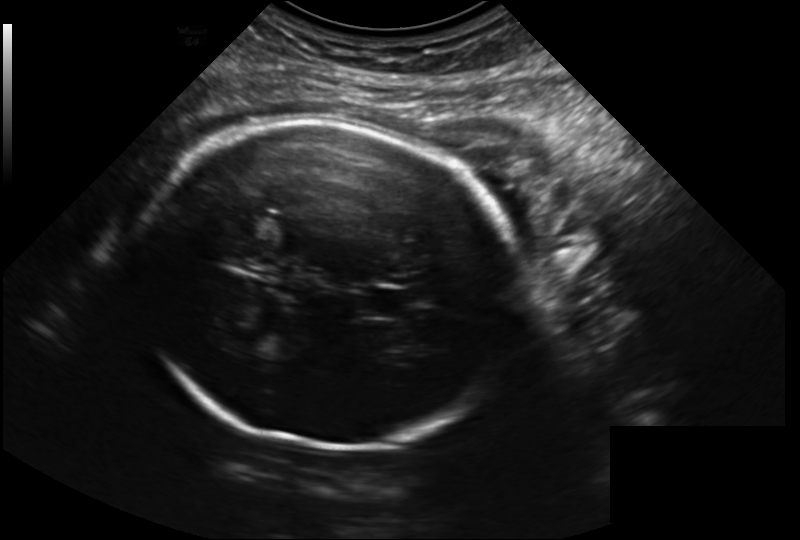
Fetal head ultrasound. Image width: 178.0 mm. Locate the cavum septum pellucidum.

CSP: [359,285,417,322]